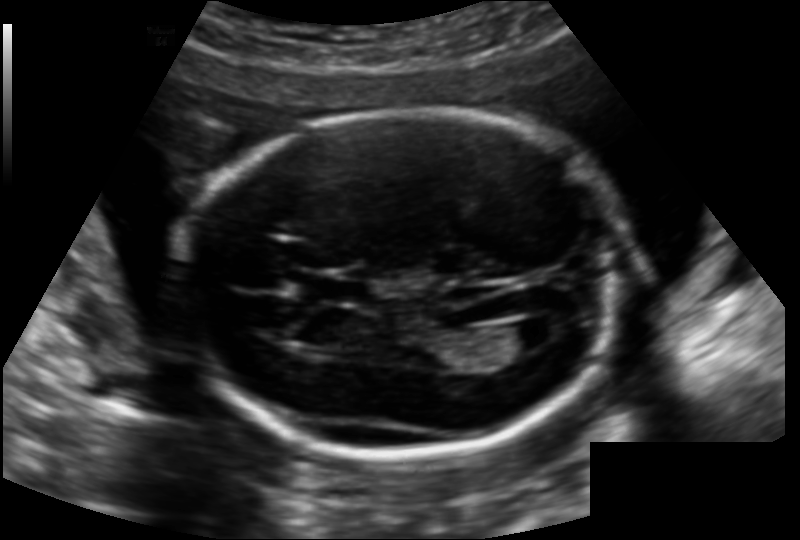
Measure the fetal head circumference shown in this ultrasound image. Image width: 113.4 mm.

Head circumference: 182.5 mm.